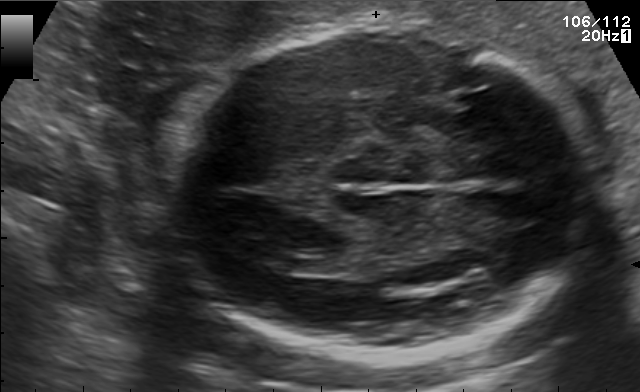
In this fetal brain, trans-ventricular plane, give the bounding box of the fetal head.

[157,21,609,370]